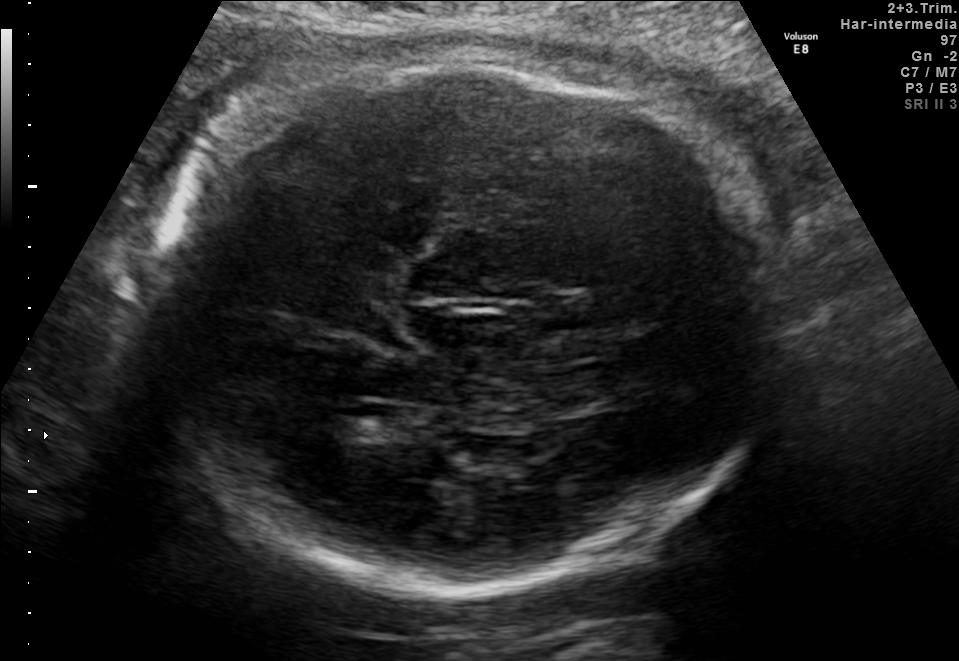
Fetal brain, trans-thalamic plane. Locate the fetal head and, if visible, the cavum septum pellucidum (CSP) and lateral ventricle (LV). Give bounding boxes as [x1,y1,x2,y2].

Head: [148,63,789,588]
Lateral ventricle: [335,400,416,440]